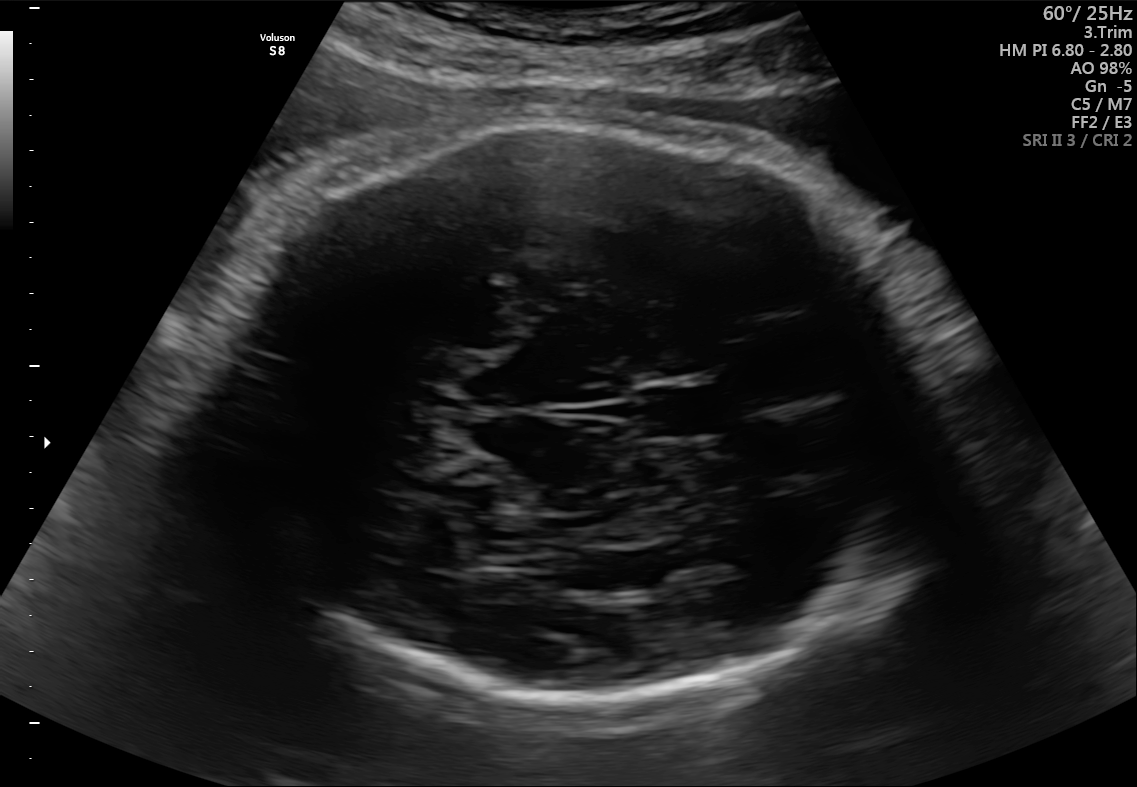
Fetal brain, trans-thalamic plane. Where is the cavum septum pellucidum?

CSP bounding box: [640,383,731,437]